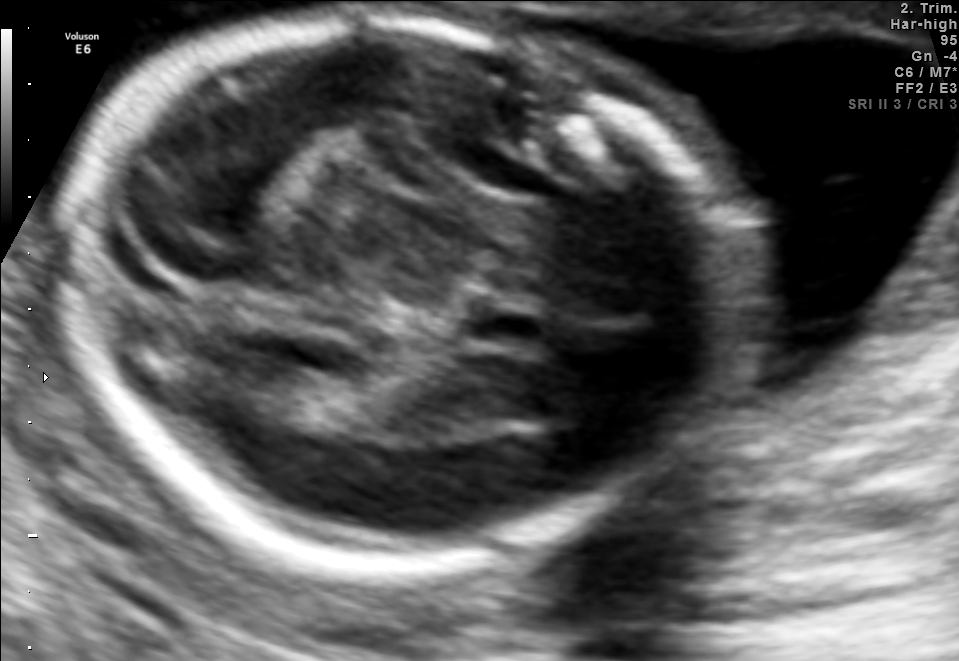
Fetal brain, trans-thalamic plane. Where is the fetal head?

Head bounding box: [65,17,710,570]